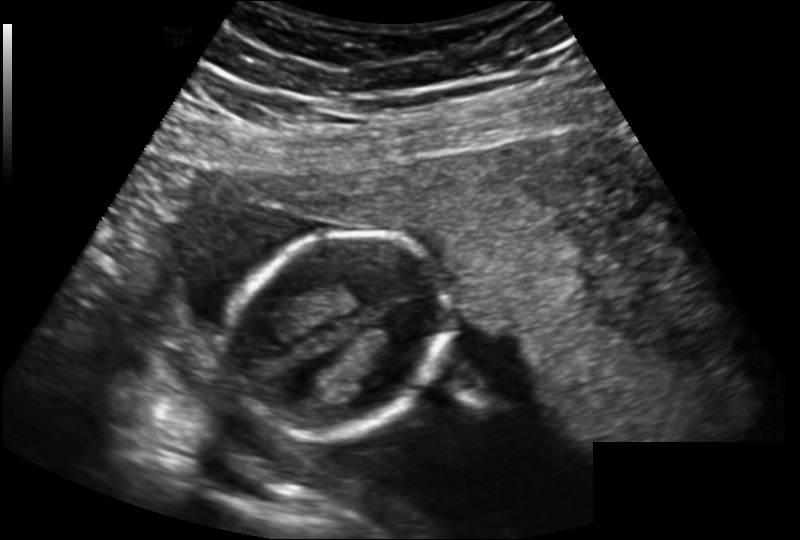
Fetal head ultrasound. Image width: 146.2 mm. Give [x1,y1,x2,y2] bounding boxes for each visible structure among: fetal head, CSP, LV.

Head: [228,232,450,435]